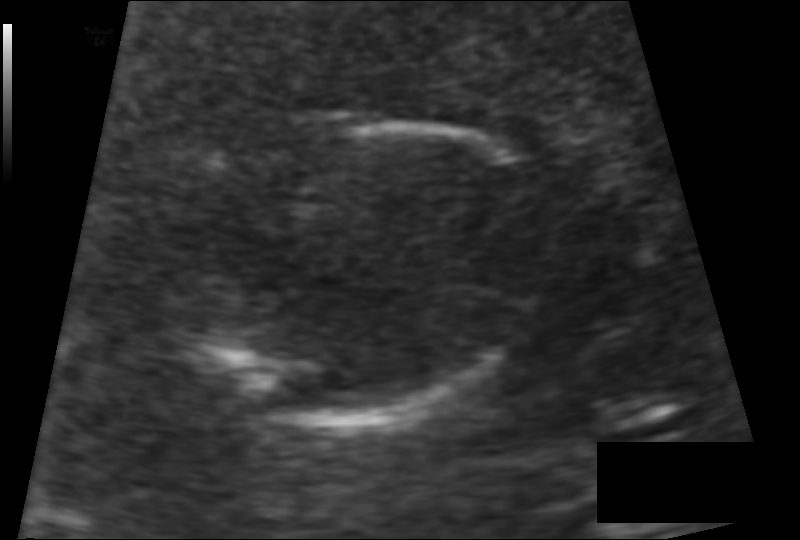
Fetal head ultrasound. Image width: 74.1 mm. Where is the fetal head?

Head bounding box: [185,120,545,426]